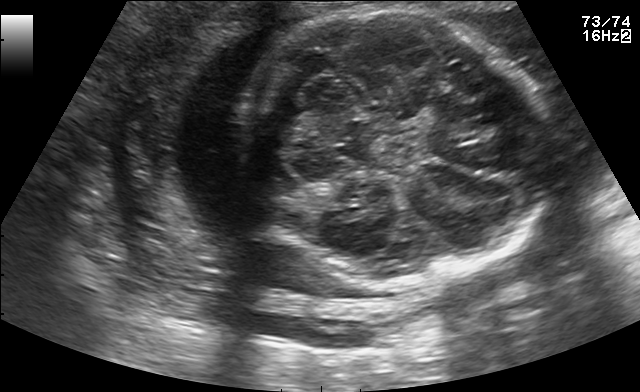
In this fetal brain, trans-thalamic plane, give bounding boxes for the head outline, cavum septum pellucidum (CSP), and lateral ventricle (LV), where visible.

Head: [230,7,552,283]